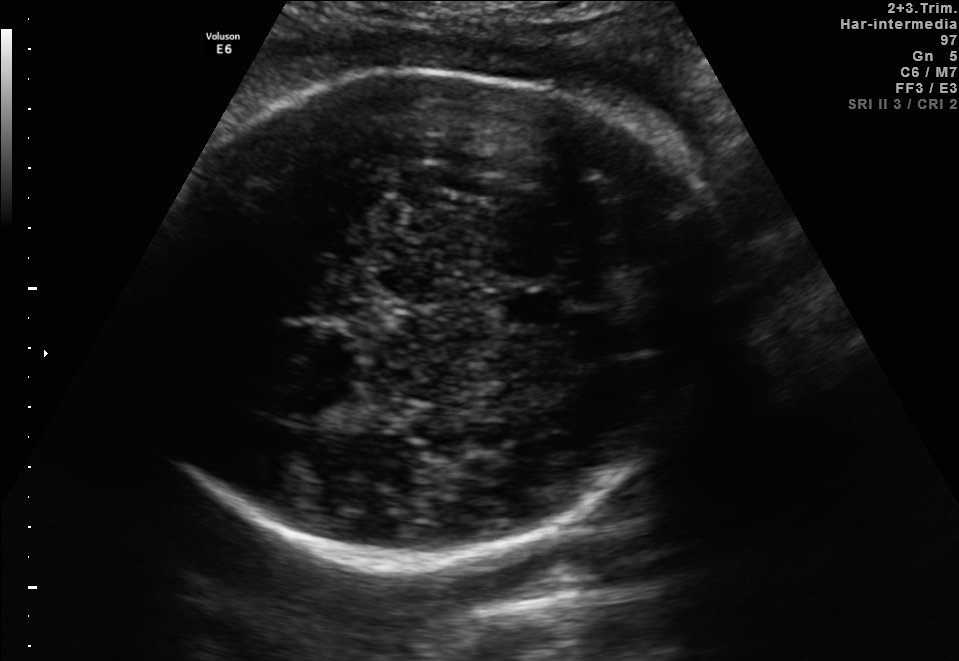
In this fetal brain, trans-thalamic plane, give the bounding box of the cavum septum pellucidum.

[497,286,564,330]